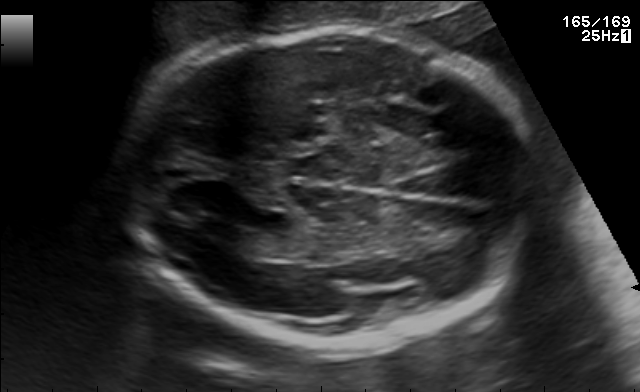
In this fetal brain, trans-ventricular plane, give the bounding box of the fetal head.

[118,24,550,355]